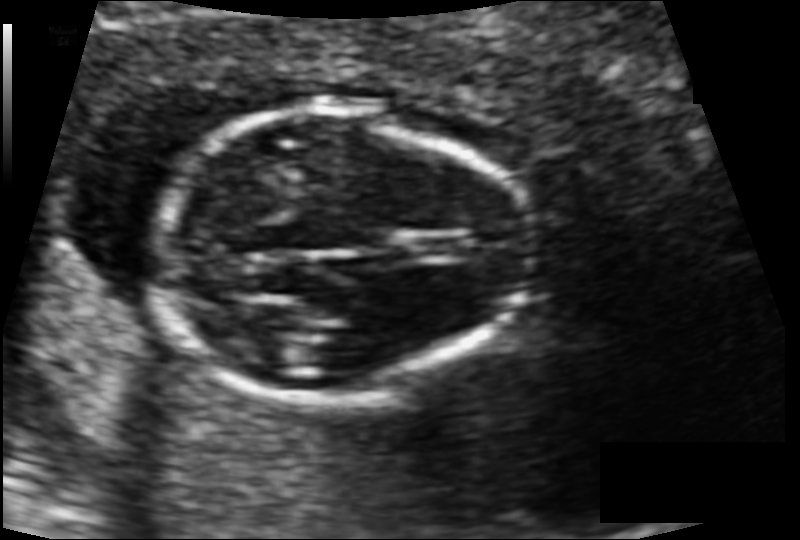
In this fetal head ultrasound, give bounding boxes for the head outline, cavum septum pellucidum (CSP), and lateral ventricle (LV), where visible. Image width: 71.4 mm.

Head: [152,101,536,399]